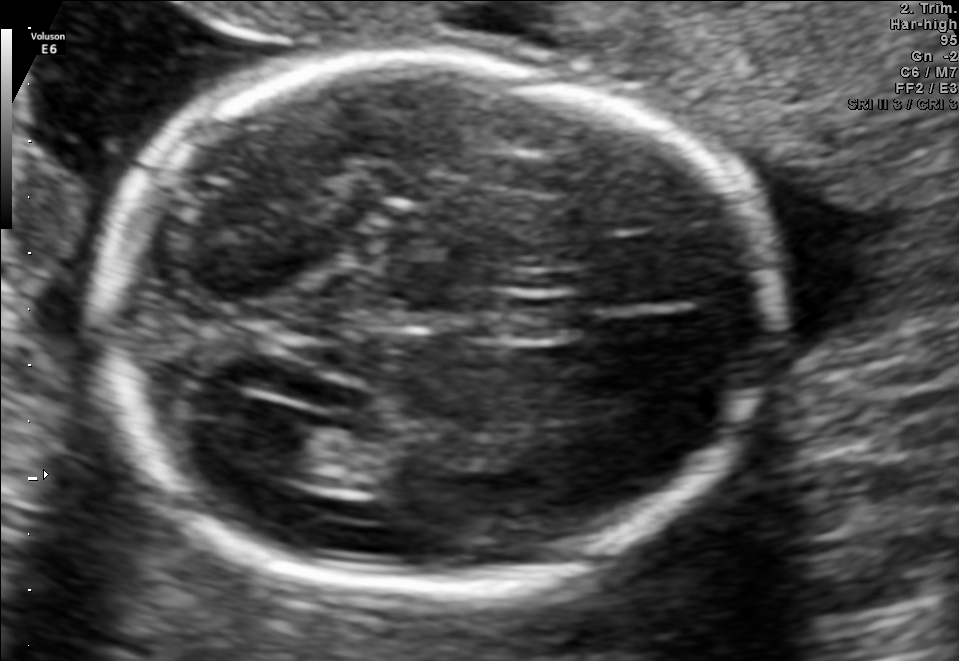
Fetal brain, trans-ventricular plane. Where is the cavum septum pellucidum?

CSP bounding box: [466,296,593,341]